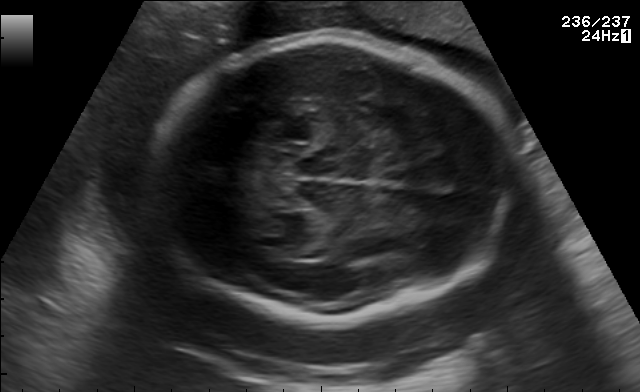
Fetal brain, trans-thalamic plane. Where is the fetal head?

Head bounding box: [154,35,498,317]